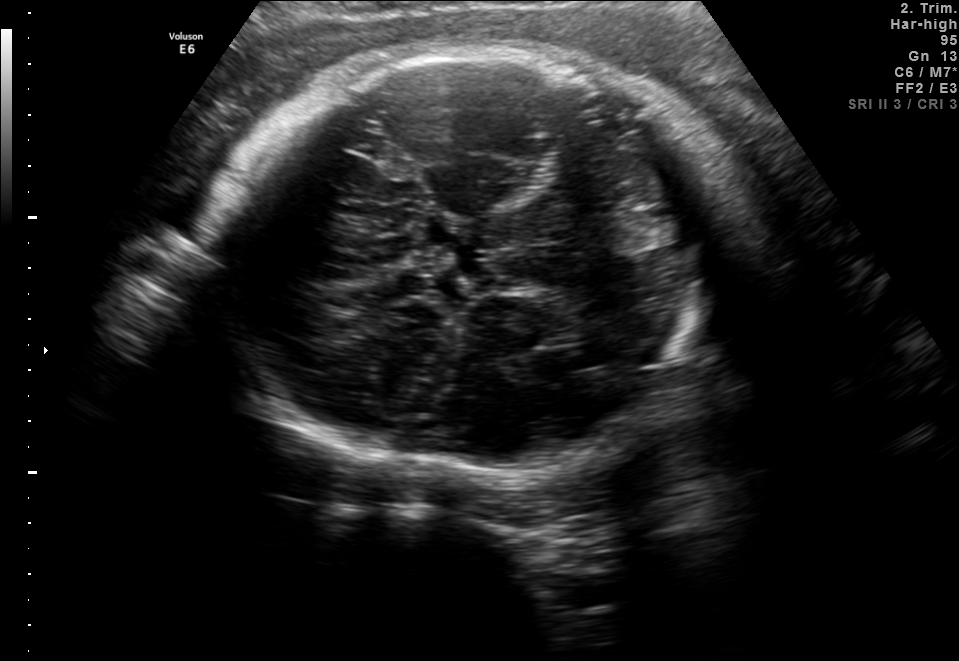
This is a 2D ultrasound frame. Does it show fetal abdomen, fetal brain, fetal femur, fetal thorax, maternal cervix, or other? If it's fetal brain and one of the three standard brain planes (trans-thalamic, trans-cerebellum, trans-ventricular), name which.

Fetal brain (trans-thalamic plane)